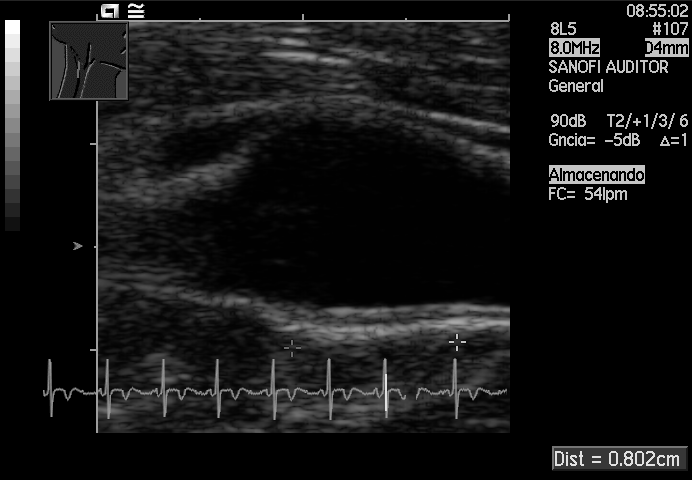
Identify the standard plane in this ultrasound image: fetal abdomen, fetal brain, fetal femur, fetal thorax, maternal cervix, or other. If it's fetal brain and one of the three standard brain planes (trans-thalamic, trans-cerebellum, trans-ventricular), name which.

Other